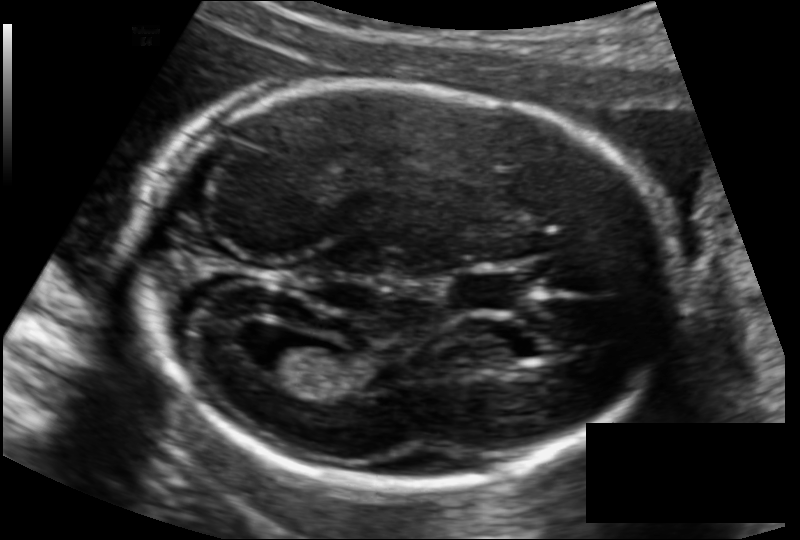
From this fetal ultrasound, estimate the head circumference (image width 97.7 mm).

Head circumference: 185.4 mm.